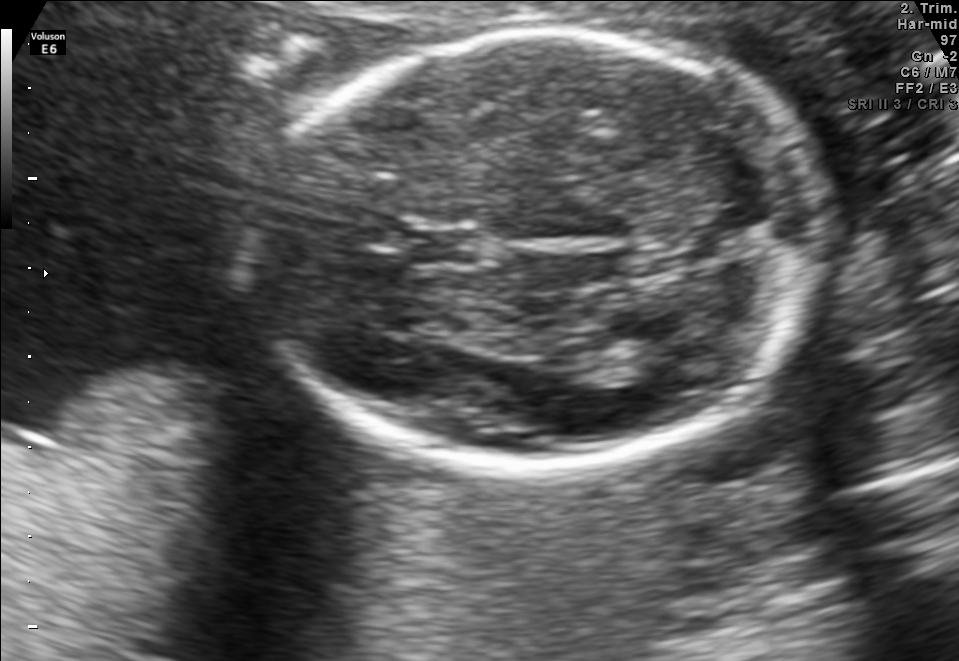
Fetal brain, trans-thalamic plane. Where is the cavum septum pellucidum?

CSP bounding box: [414,230,475,262]